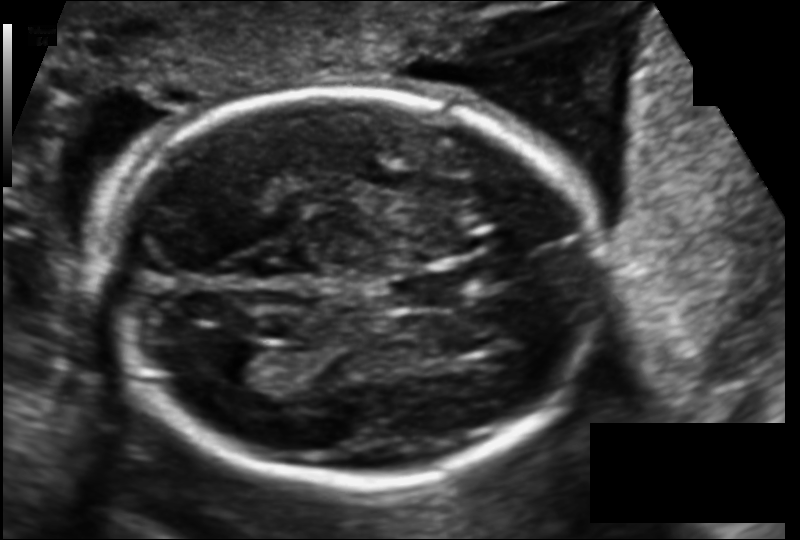
In this fetal head ultrasound, give the bounding box of the cavum septum pellucidum. Image width: 104.3 mm.

[386,266,466,313]